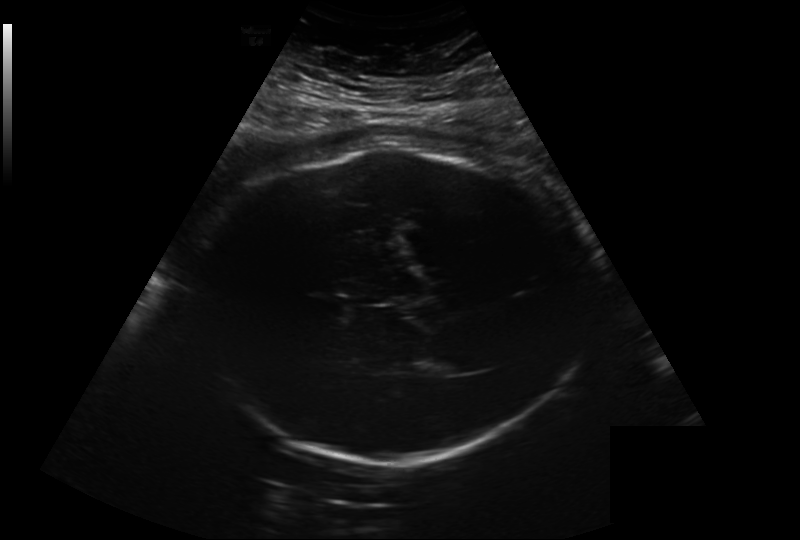
What is the fetal head circumference? Image width is 225.2 mm.

327.5 mm